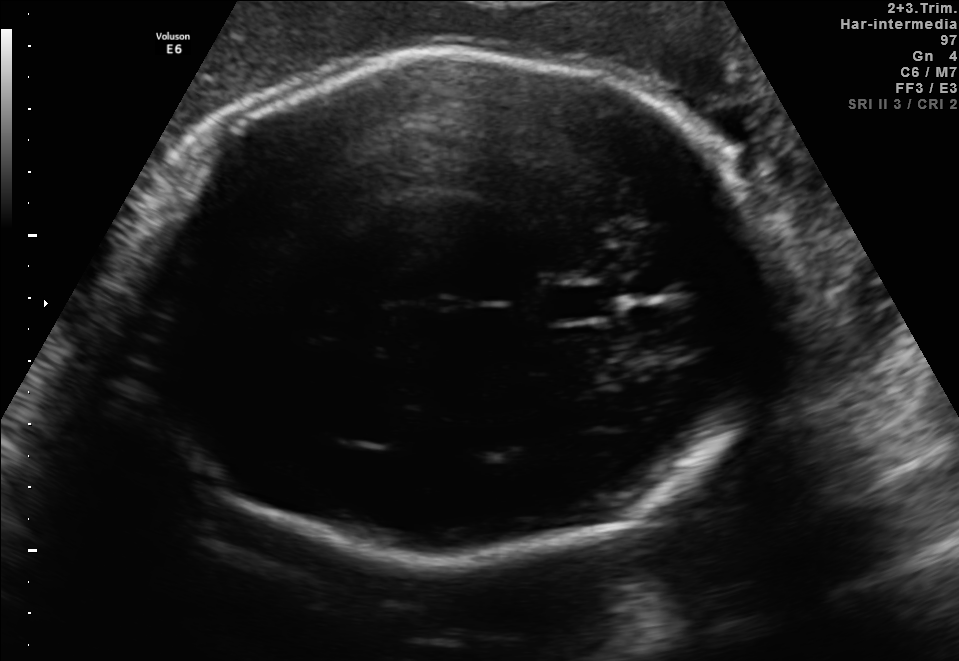
Fetal brain, trans-thalamic plane. Locate the fetal head.

Head: [122,52,773,555]